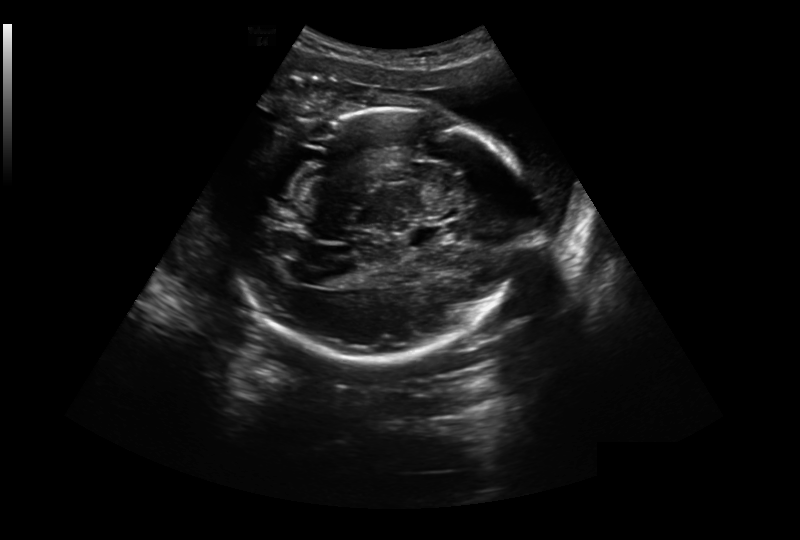
Fetal head ultrasound. Image width: 243.0 mm. Locate the fetal head and, if visible, the cavum septum pellucidum (CSP) and lateral ventricle (LV). Give bounding boxes as [x1,y1,x2,y2].

Head: [236,108,529,364]
CSP: [405,222,445,249]
Lateral ventricle: [322,271,353,288]